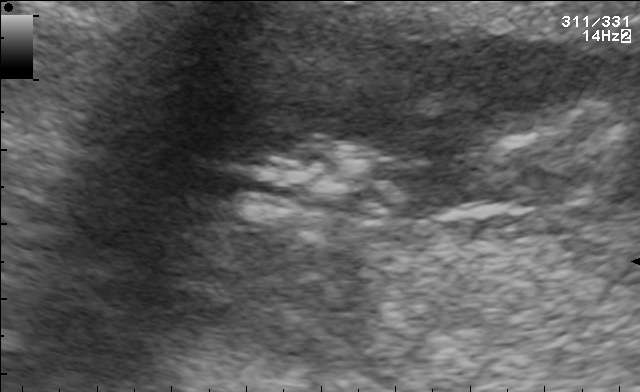
Classify this ultrasound image as one of these — fetal abdomen, fetal brain, fetal femur, fetal thorax, maternal cervix, or other. If it's fetal brain and one of the three standard brain planes (trans-thalamic, trans-cerebellum, trans-ventricular), name which.

Other